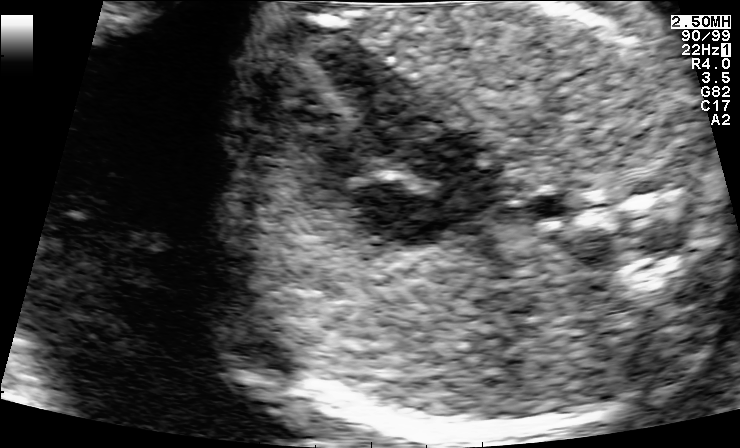
Which standard ultrasound plane is shown: fetal abdomen, fetal brain, fetal femur, fetal thorax, maternal cervix, or other? If it's fetal brain and one of the three standard brain planes (trans-thalamic, trans-cerebellum, trans-ventricular), name which.

Fetal thorax